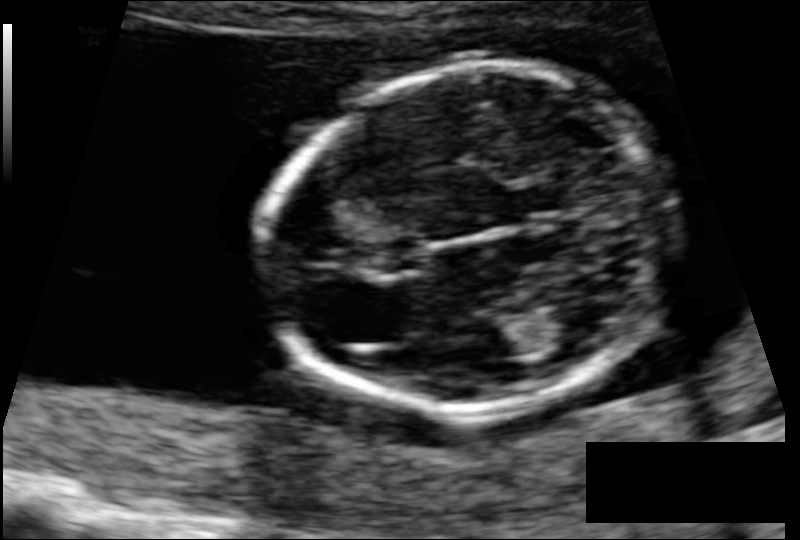
Fetal head ultrasound. Image width: 70.5 mm. Locate the fetal head and, if visible, the cavum septum pellucidum (CSP) and lateral ventricle (LV). Give bounding boxes as [x1,y1,x2,y2].

Head: [263,68,674,418]
Lateral ventricle: [537,300,608,351]